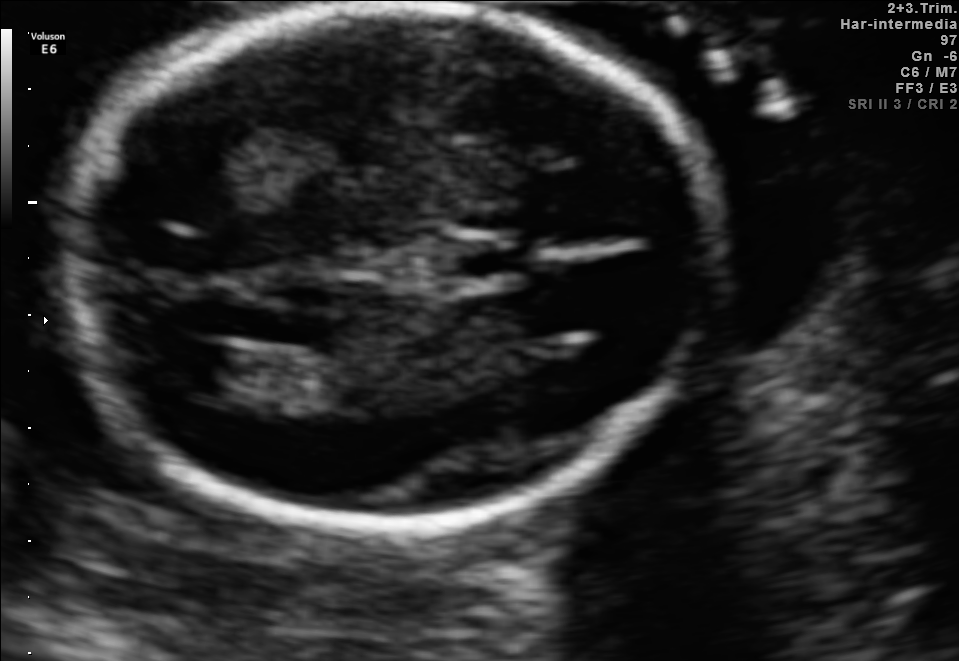
Fetal brain, trans-ventricular plane. Locate the lateral ventricle.

Lateral ventricle: [154,331,243,401]